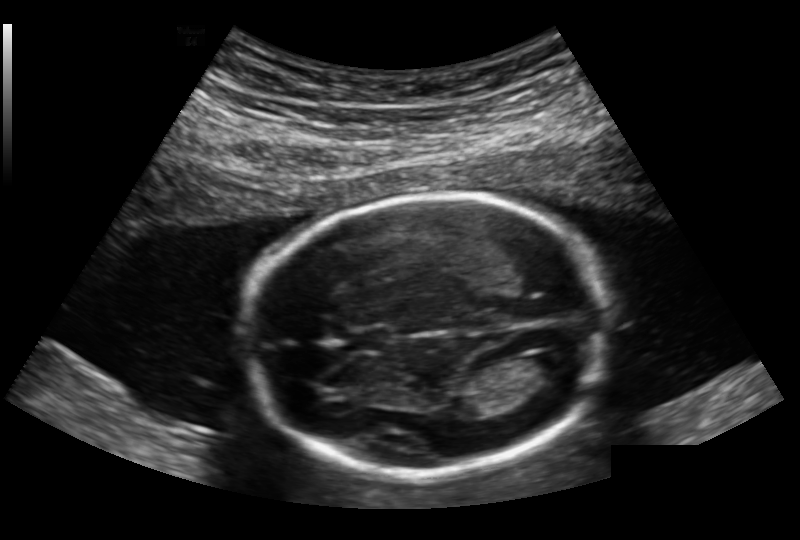
Fetal head ultrasound. Image width: 134.4 mm. Where is the fetal head?

Head bounding box: [246,195,606,474]